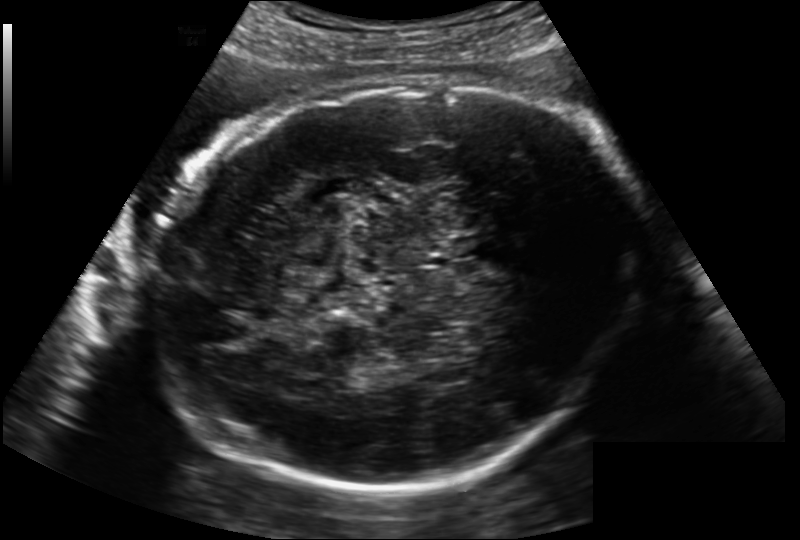
Measure the fetal head circumference shown in this ultrasound image. Image width: 161.8 mm.

Head circumference: 294.7 mm.